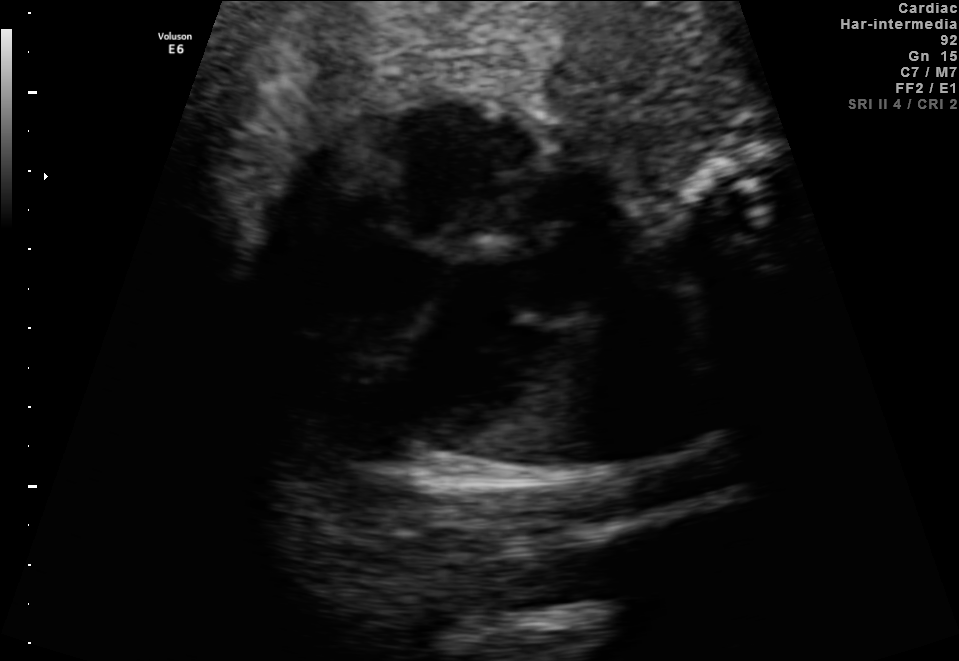
Classify this ultrasound image as one of these — fetal abdomen, fetal brain, fetal femur, fetal thorax, maternal cervix, or other. If it's fetal brain and one of the three standard brain planes (trans-thalamic, trans-cerebellum, trans-ventricular), name which.

Fetal thorax